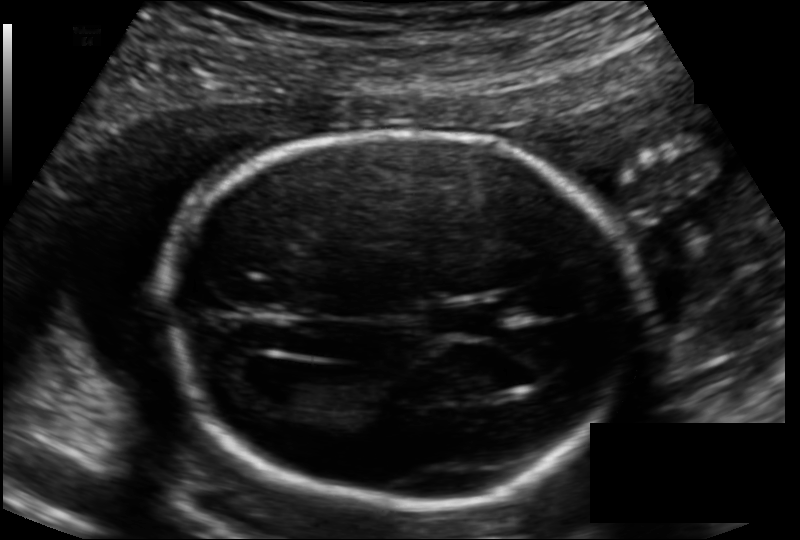
Fetal head ultrasound. Image width: 100.8 mm. Locate the lateral ventricle.

Lateral ventricle: [239,353,324,411]